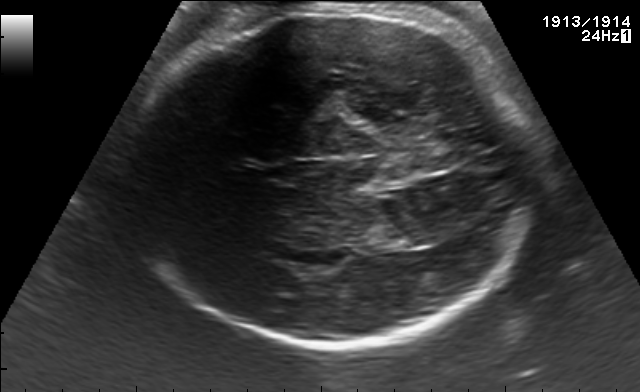
In this fetal brain, trans-thalamic plane, give the bounding box of the fetal head.

[120,13,527,349]